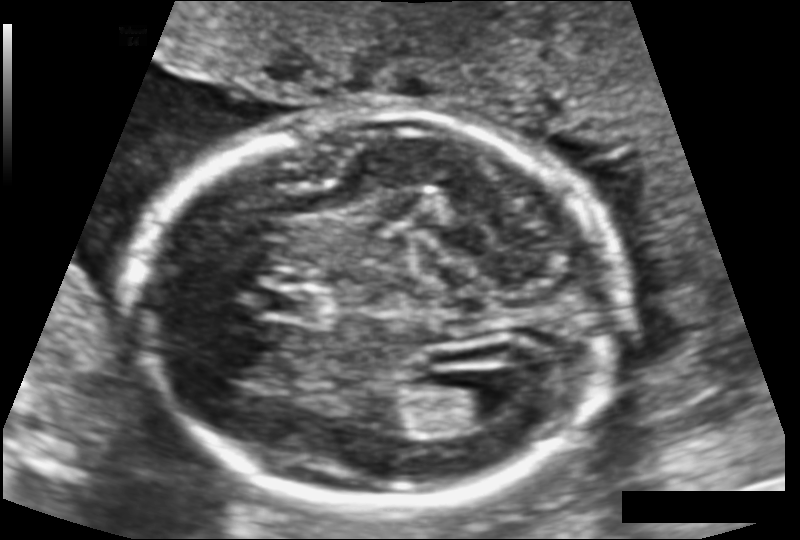
In this fetal head ultrasound, give the bounding box of the fetal head. Image width: 99.5 mm.

[136,112,622,511]